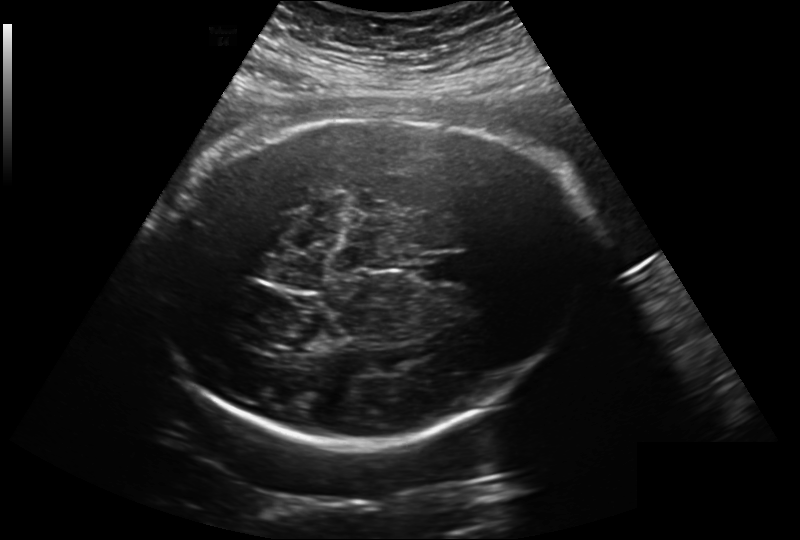
Fetal head ultrasound. Image width: 208.0 mm. Locate the fetal head.

Head: [148,115,588,441]